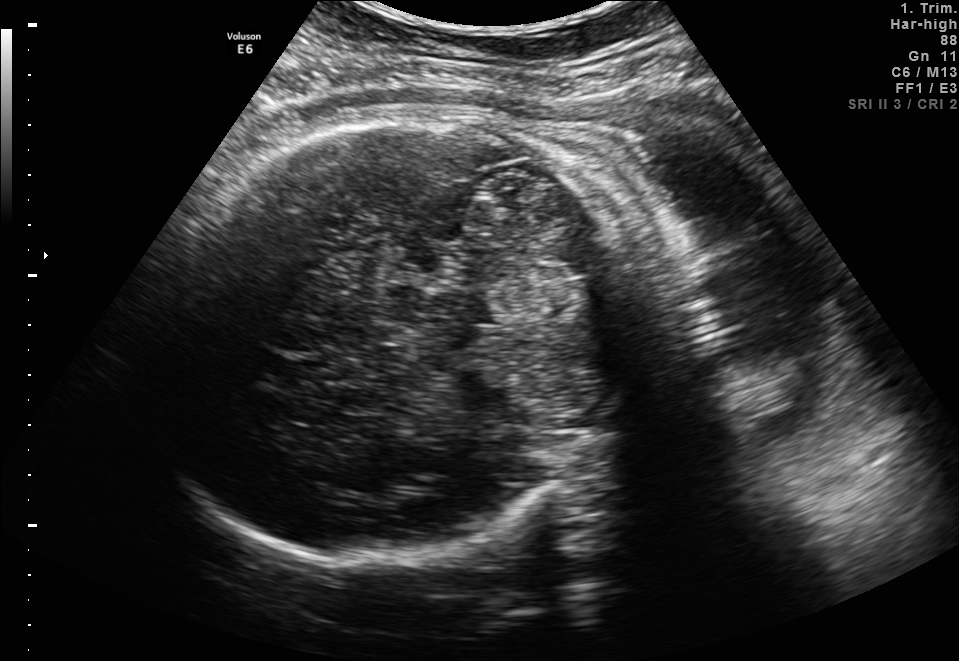
In this fetal brain, trans-thalamic plane, give bounding boxes for the head outline, cavum septum pellucidum (CSP), and lateral ventricle (LV), where visible.

Head: [144,108,633,573]